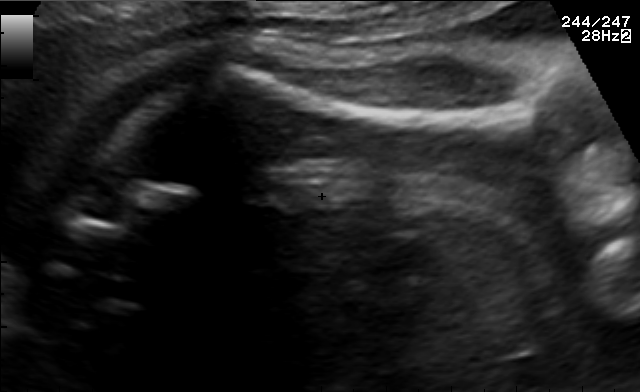
This is a 2D ultrasound frame. Does it show fetal abdomen, fetal brain, fetal femur, fetal thorax, maternal cervix, or other? If it's fetal brain and one of the three standard brain planes (trans-thalamic, trans-cerebellum, trans-ventricular), name which.

Fetal femur